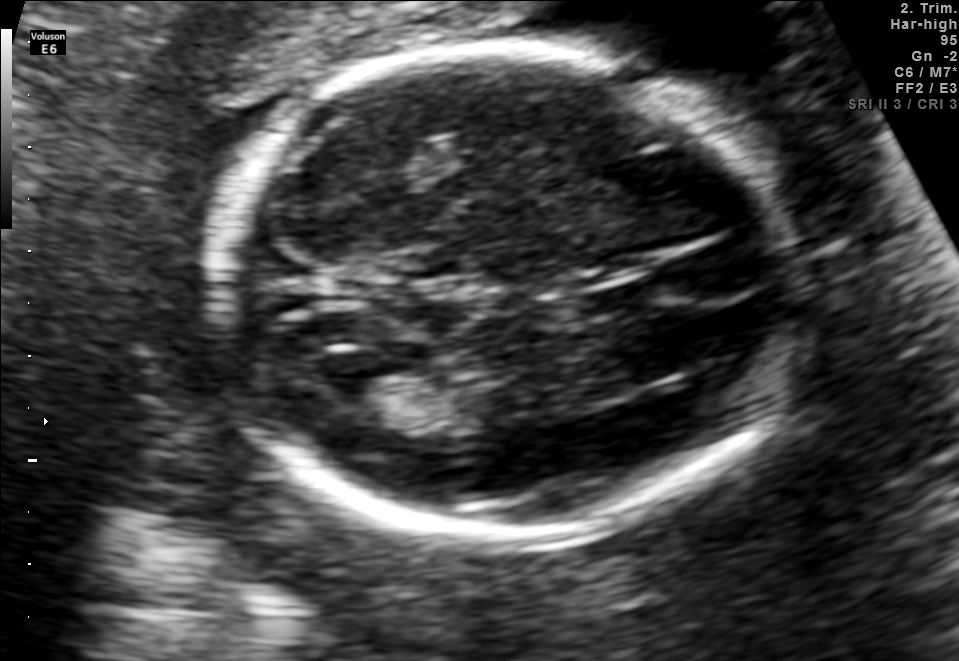
Fetal brain, trans-ventricular plane. Where is the cavum septum pellucidum?

CSP bounding box: [581,270,667,321]